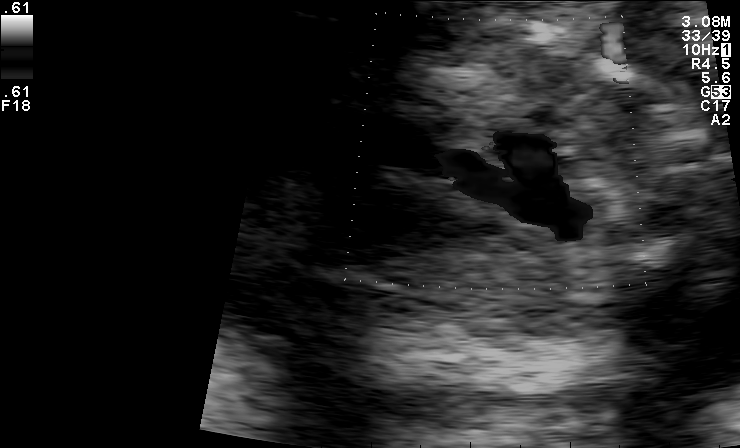
Which standard ultrasound plane is shown: fetal abdomen, fetal brain, fetal femur, fetal thorax, maternal cervix, or other? If it's fetal brain and one of the three standard brain planes (trans-thalamic, trans-cerebellum, trans-ventricular), name which.

Other